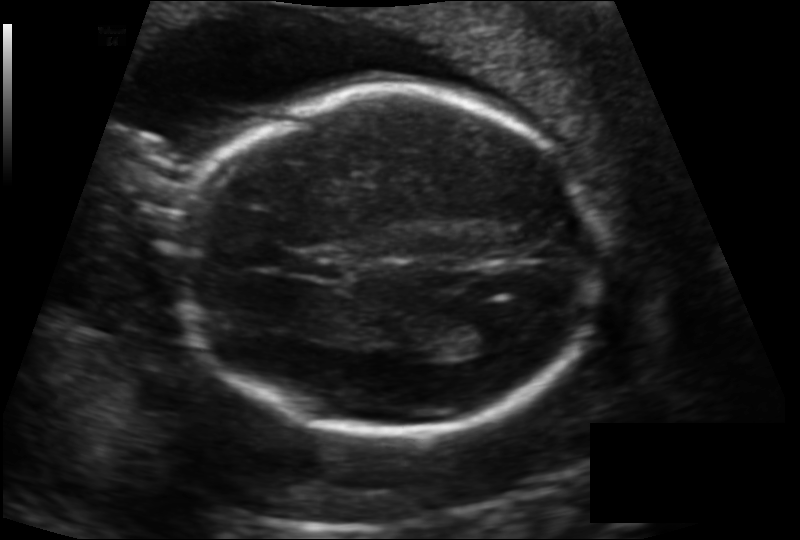
Fetal head ultrasound. Image width: 113.2 mm. Give [x1,y1,x2,y2] bounding boxes for each visible structure among: fetal head, CSP, LV.

Head: [175,87,603,435]
CSP: [285,247,347,282]
Lateral ventricle: [446,303,514,358]